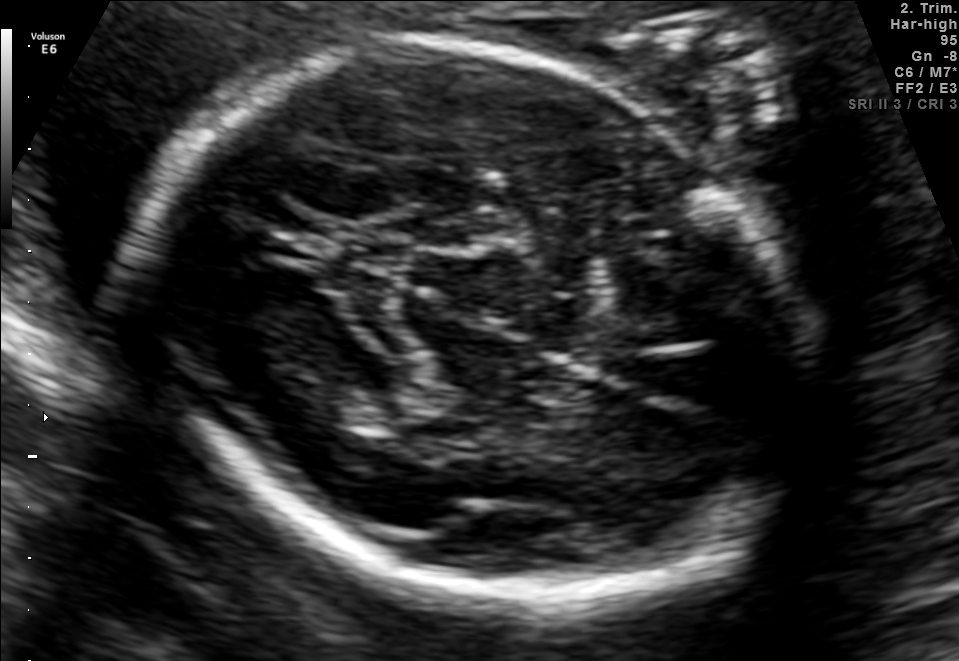
Fetal brain, trans-thalamic plane. Where is the fetal head?

Head bounding box: [143,40,802,601]